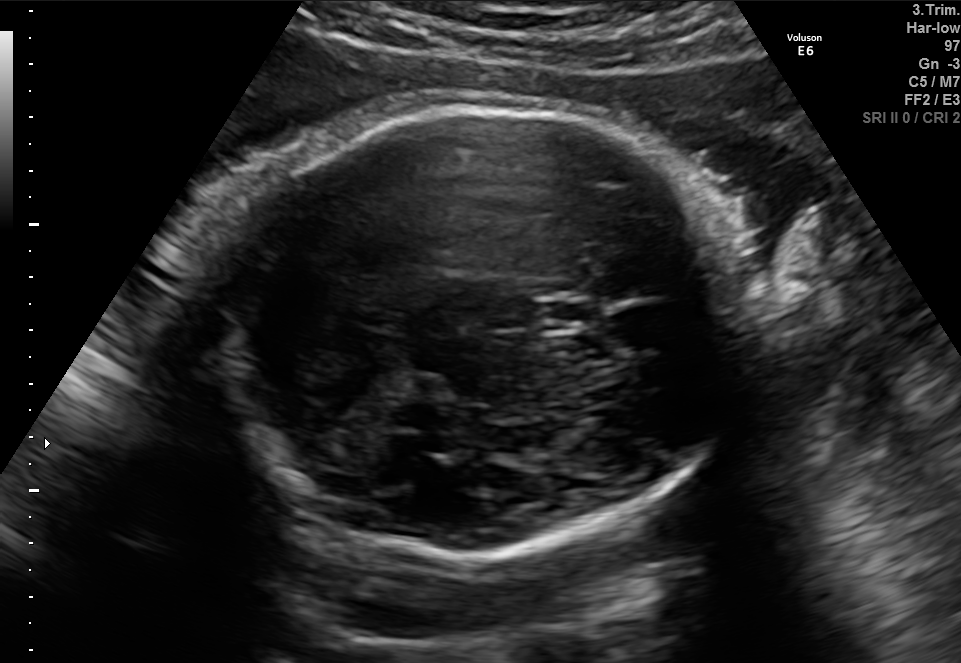
Fetal brain, trans-thalamic plane. Locate the cavum septum pellucidum.

CSP: [534,299,596,330]